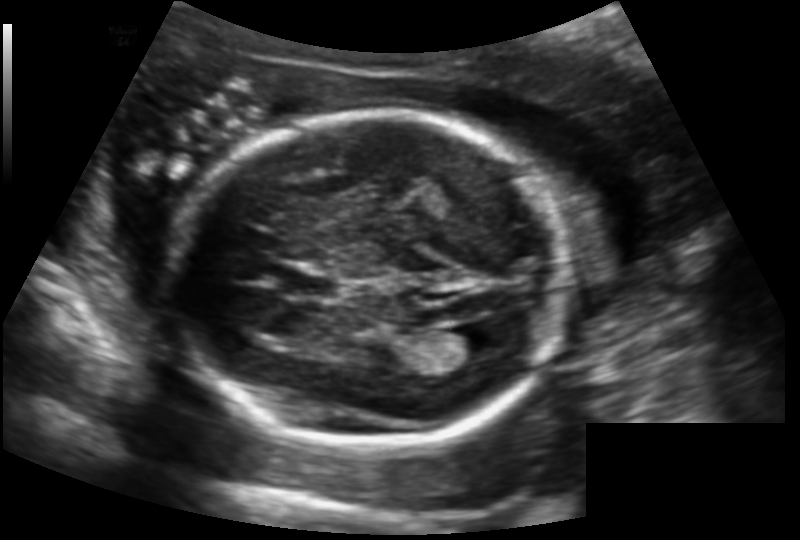
Fetal head ultrasound. Image width: 117.4 mm. Locate the cavum septum pellucidum.

CSP: [280,267,340,298]